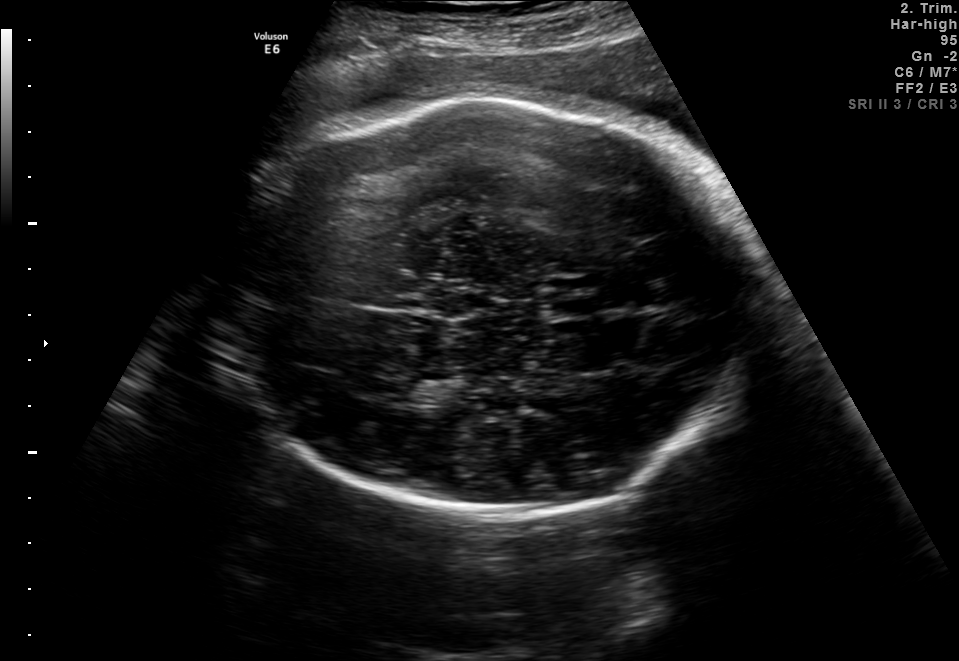
In this fetal brain, trans-thalamic plane, give the bounding box of the fetal head.

[214,99,757,514]